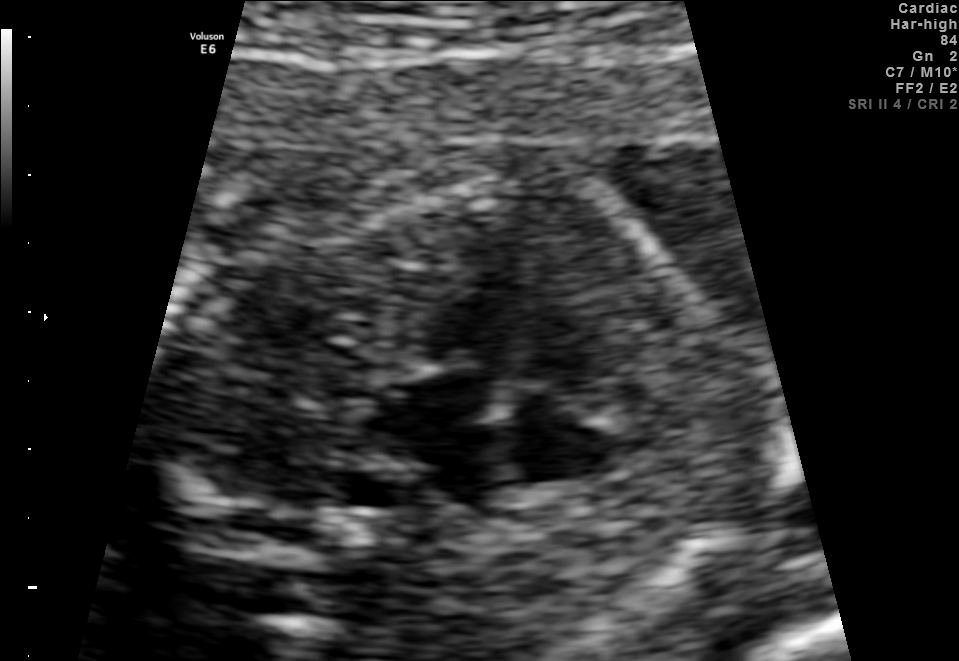
Identify the standard plane in this ultrasound image: fetal abdomen, fetal brain, fetal femur, fetal thorax, maternal cervix, or other. If it's fetal brain and one of the three standard brain planes (trans-thalamic, trans-cerebellum, trans-ventricular), name which.

Fetal thorax